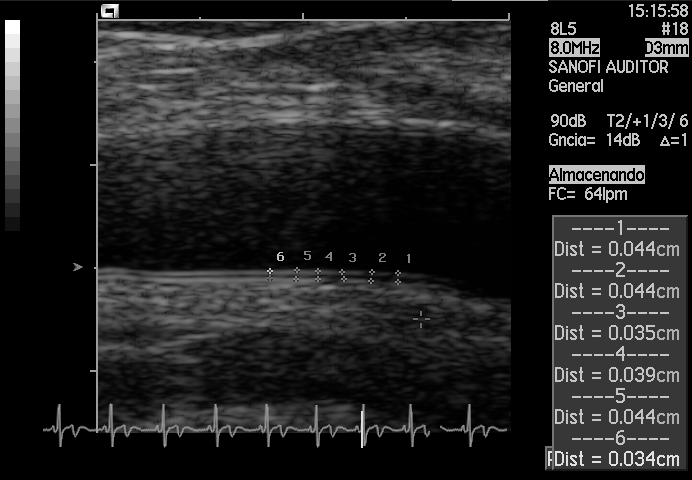
Identify the standard plane in this ultrasound image: fetal abdomen, fetal brain, fetal femur, fetal thorax, maternal cervix, or other. If it's fetal brain and one of the three standard brain planes (trans-thalamic, trans-cerebellum, trans-ventricular), name which.

Other